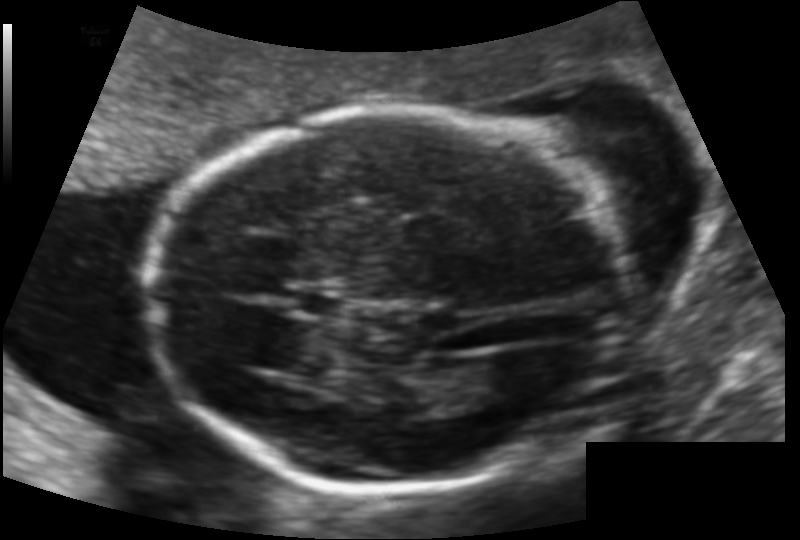
In this fetal head ultrasound, give the bounding box of the cavum septum pellucidum. Image width: 94.5 mm.

[292,288,343,319]